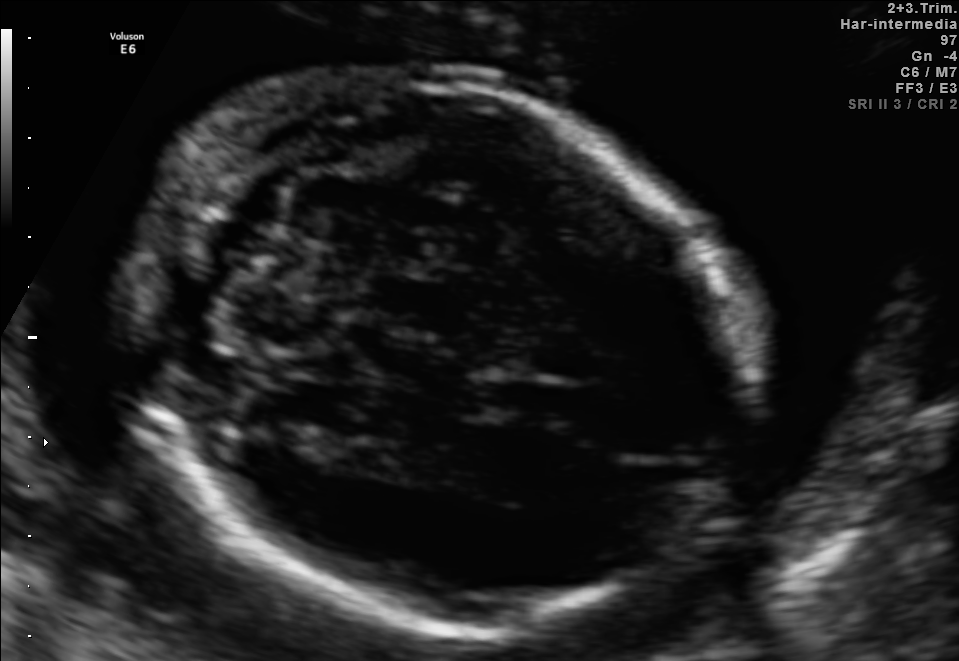
Fetal brain, trans-cerebellum plane. Locate the fetal head.

Head: [130,78,741,627]